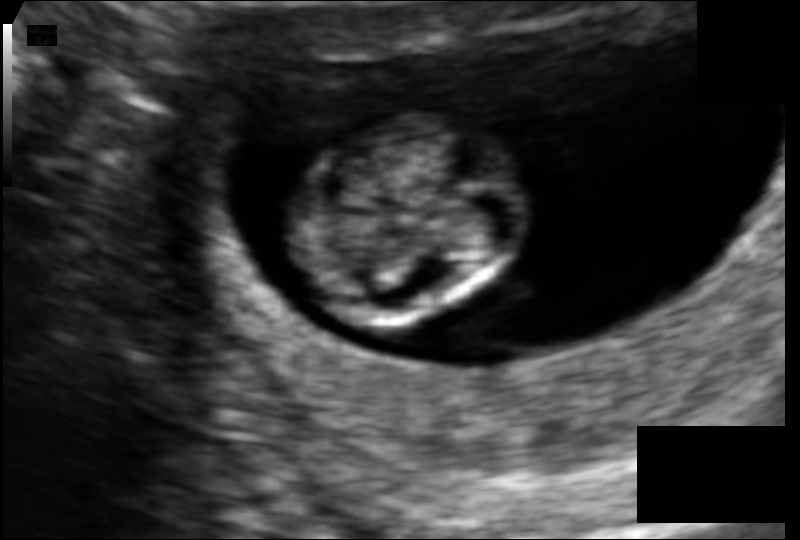
What is the fetal head circumference? Image width is 66.8 mm.

59.4 mm